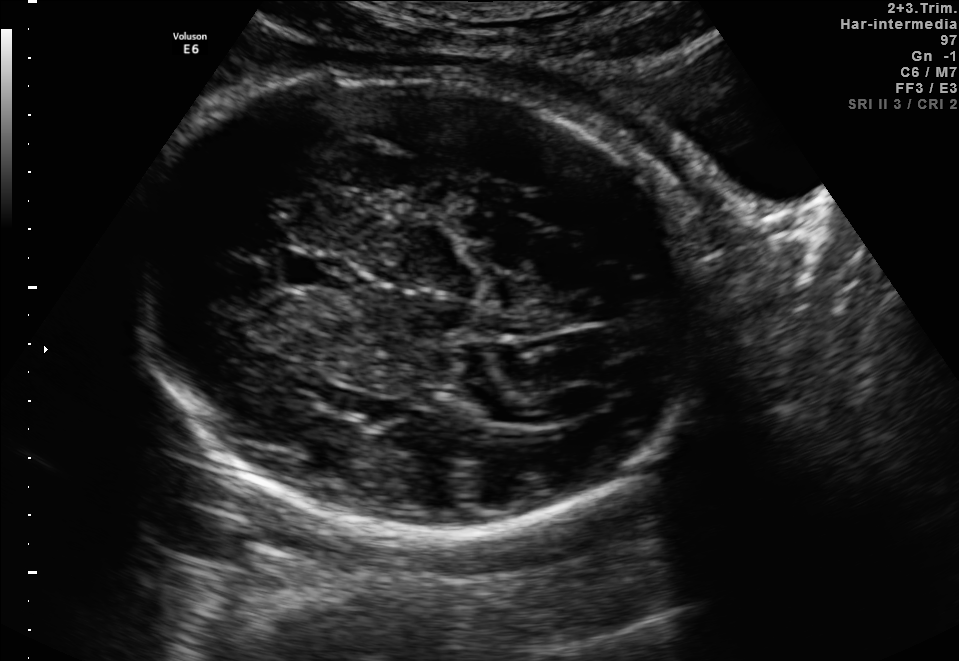
In this fetal brain, trans-thalamic plane, give the bounding box of the cavum septum pellucidum.

[280,253,345,289]